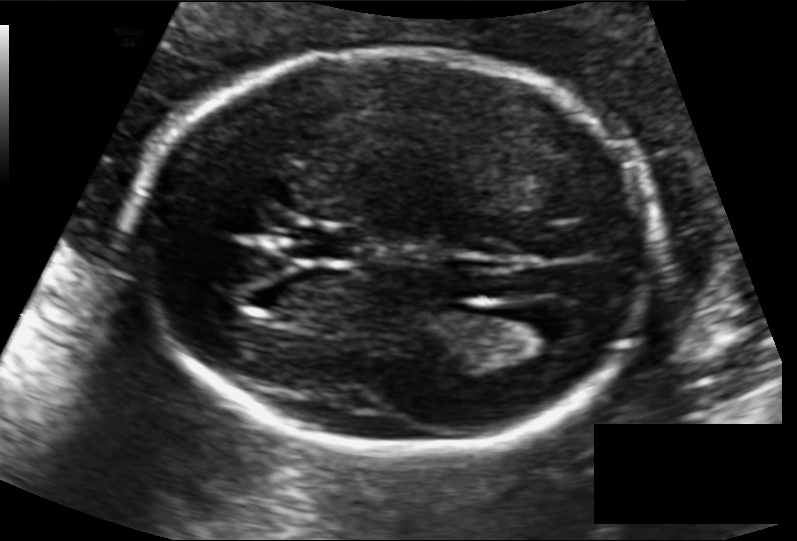
Fetal head ultrasound. Image width: 94.0 mm. Locate the lateral ventricle.

Lateral ventricle: [489,294,584,367]